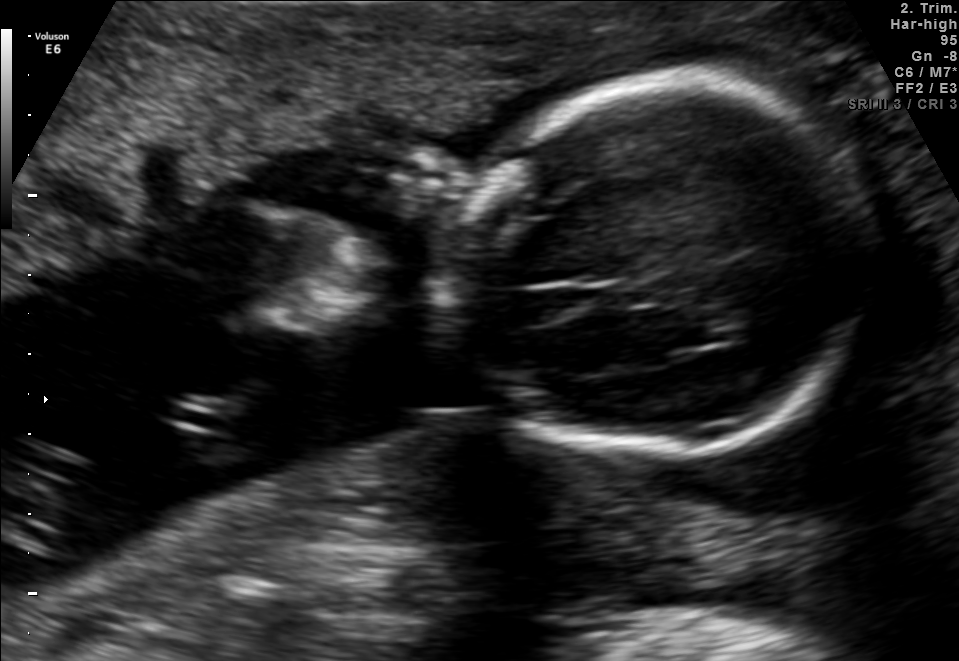
This is a 2D ultrasound frame. Does it show fetal abdomen, fetal brain, fetal femur, fetal thorax, maternal cervix, or other? If it's fetal brain and one of the three standard brain planes (trans-thalamic, trans-cerebellum, trans-ventricular), name which.

Fetal brain